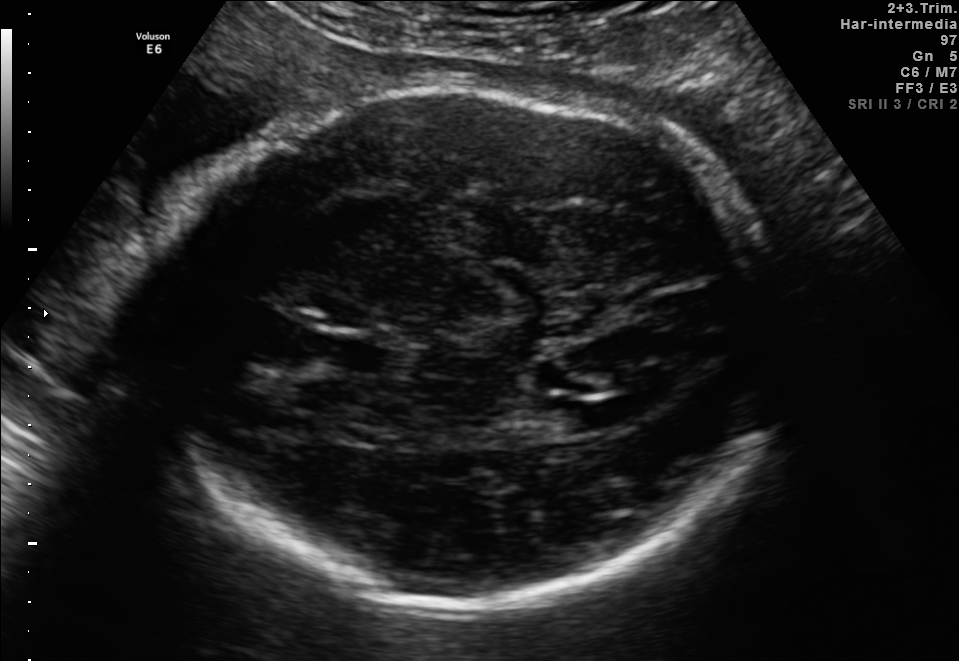
Fetal brain, trans-ventricular plane. Locate the fetal head.

Head: [132,75,797,606]